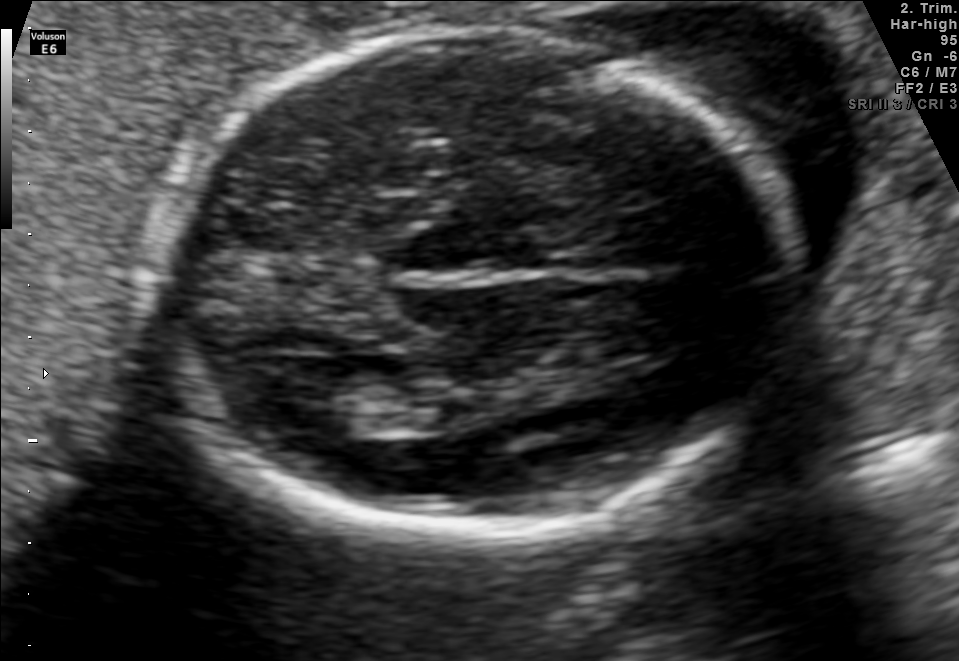
In this fetal brain, trans-thalamic plane, give the bounding box of the fetal head.

[157,32,802,531]